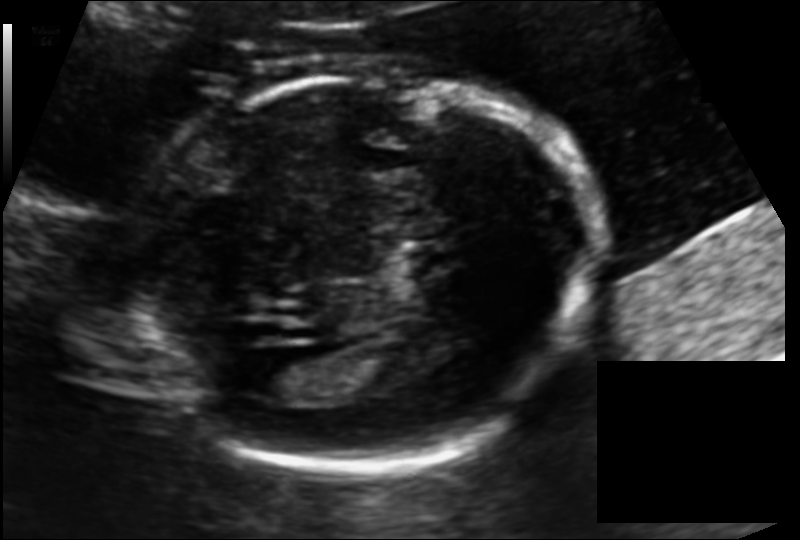
Fetal head ultrasound. Image width: 99.9 mm. Where is the lateral ventricle?

Lateral ventricle bounding box: [258,358,323,397]